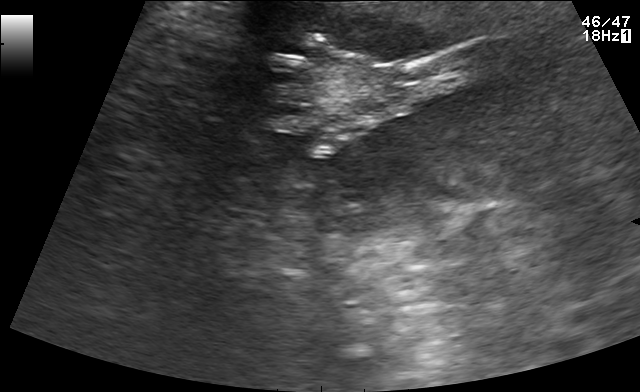
Which standard ultrasound plane is shown: fetal abdomen, fetal brain, fetal femur, fetal thorax, maternal cervix, or other? If it's fetal brain and one of the three standard brain planes (trans-thalamic, trans-cerebellum, trans-ventricular), name which.

Other